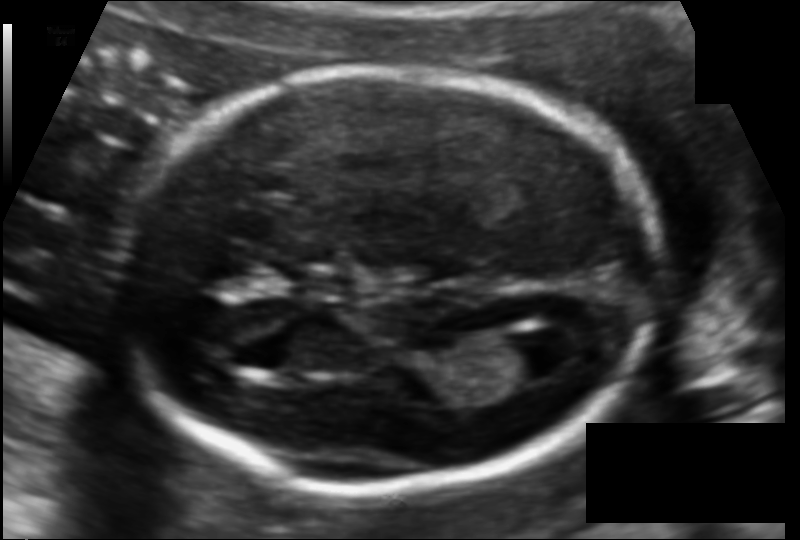
In this fetal head ultrasound, give the bounding box of the fetal head. Image width: 85.9 mm.

[113,70,660,488]